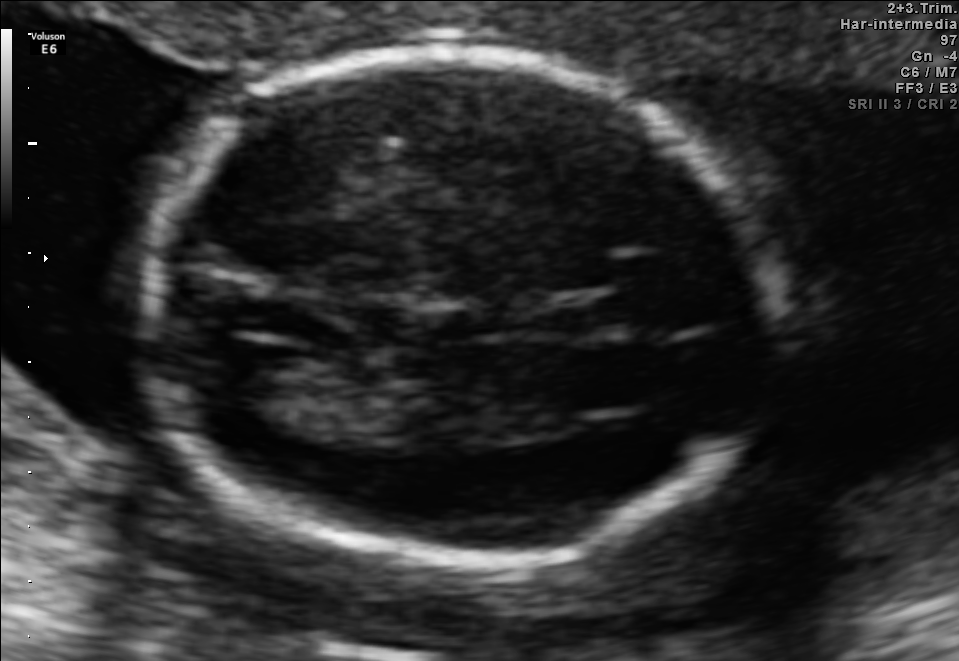
Fetal brain, trans-ventricular plane. Give [x1,y1,x2,y2] bounding boxes for each visible structure among: fetal head, CSP, LV.

Head: [124,44,797,579]